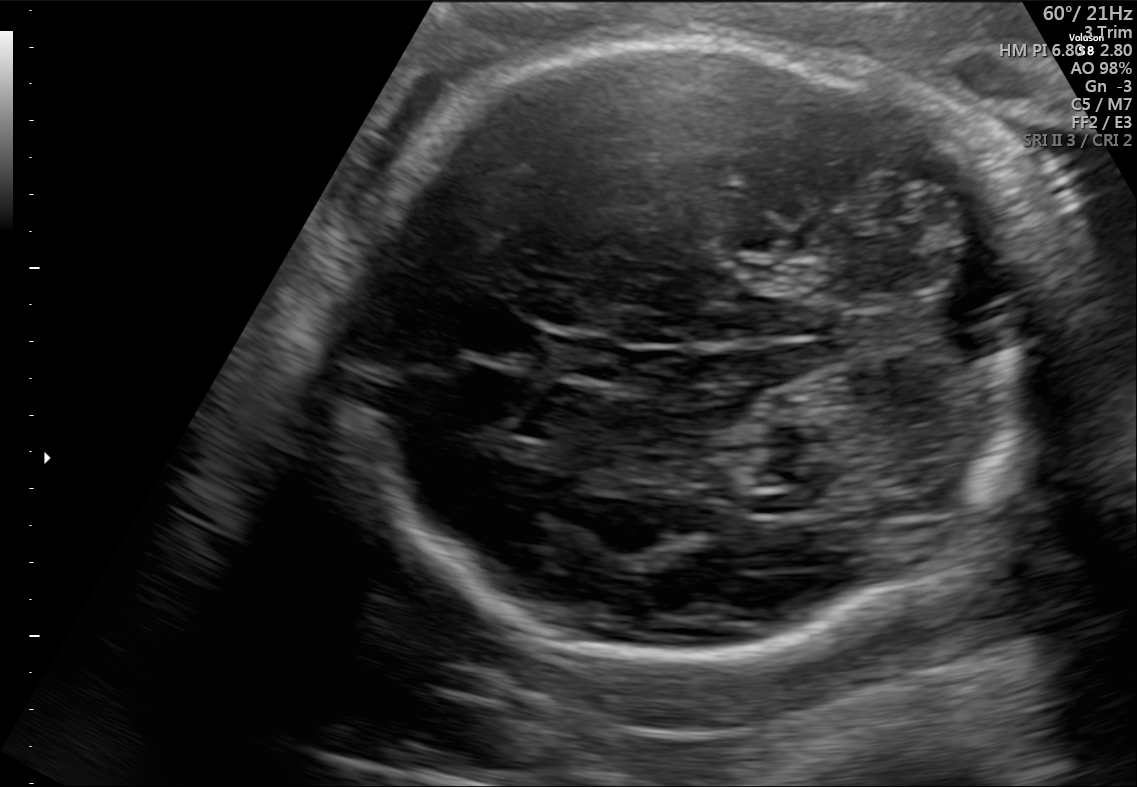
Fetal brain, trans-cerebellum plane. Locate the fetal head and, if visible, the cavum septum pellucidum (CSP) and lateral ventricle (LV). Give bounding boxes as [x1,y1,x2,y2].

Head: [345,42,1034,655]